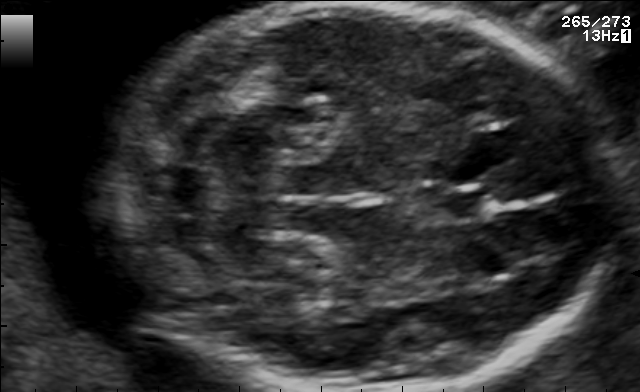
Fetal brain, trans-cerebellum plane. Give [x1,y1,x2,y2] bounding boxes for each visible structure among: fetal head, CSP, LV.

Head: [105,3,618,390]
CSP: [429,183,491,224]